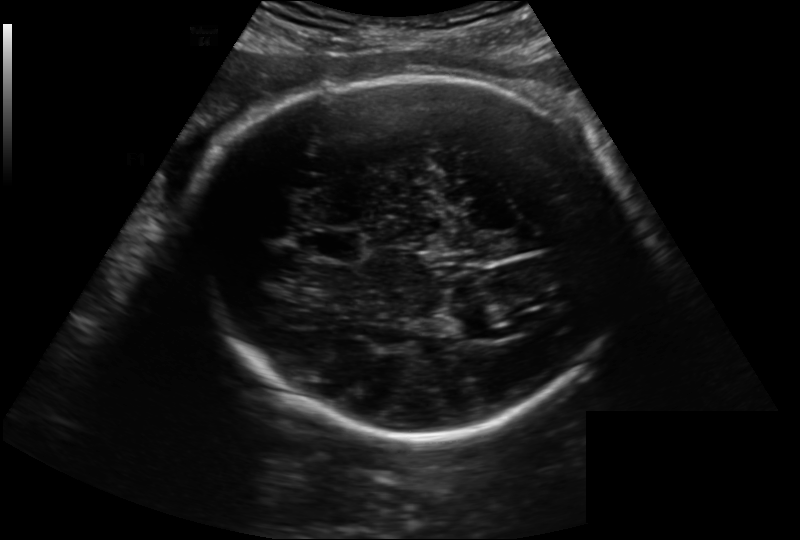
From this fetal ultrasound, estimate the head circumference (image width 177.3 mm).

Head circumference: 292.2 mm.